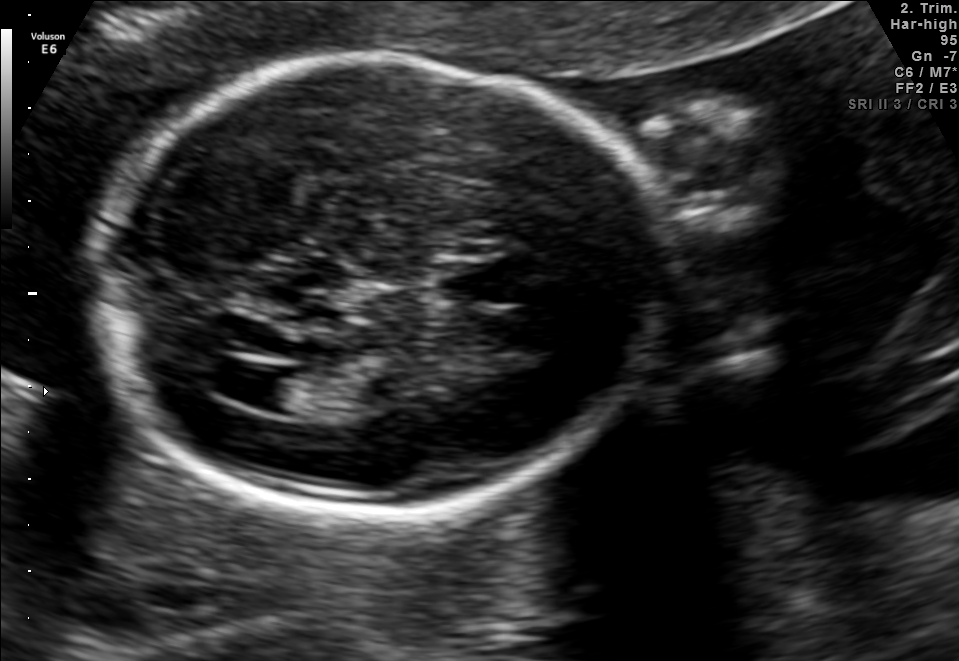
In this fetal brain, trans-ventricular plane, give bounding boxes for the head outline, cavum septum pellucidum (CSP), and lateral ventricle (LV), where visible.

Head: [84,49,685,522]
CSP: [426,261,527,303]
Lateral ventricle: [210,356,303,417]